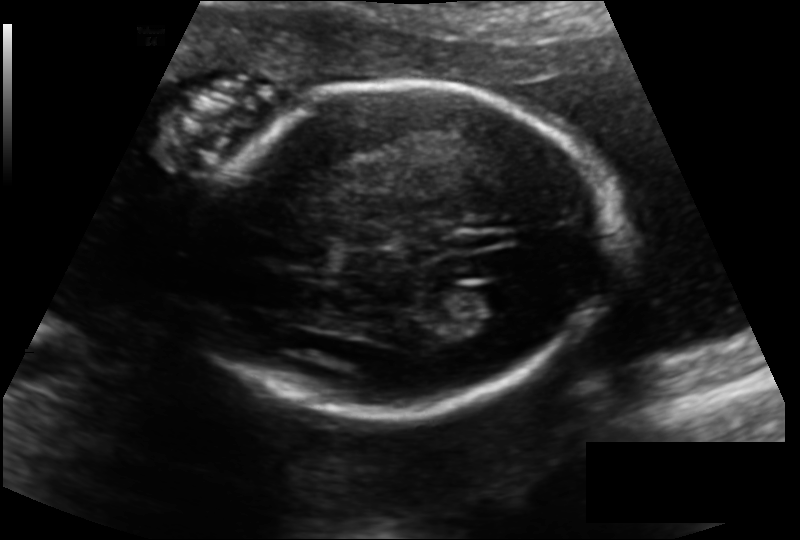
Fetal head ultrasound. Image width: 115.4 mm. Where is the lateral ventricle?

Lateral ventricle bounding box: [454,279,522,323]